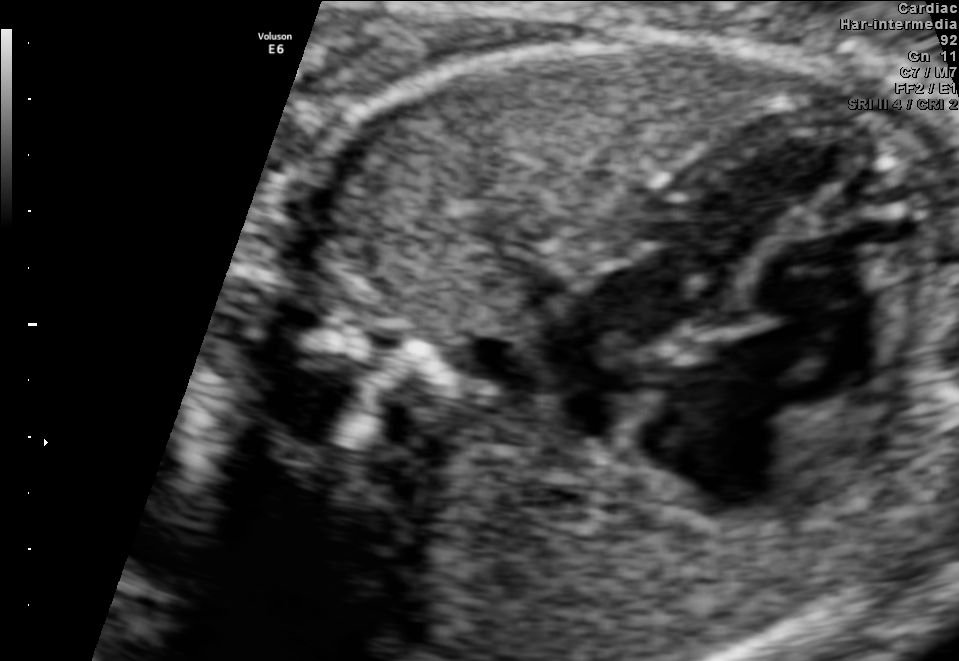
Which standard ultrasound plane is shown: fetal abdomen, fetal brain, fetal femur, fetal thorax, maternal cervix, or other? If it's fetal brain and one of the three standard brain planes (trans-thalamic, trans-cerebellum, trans-ventricular), name which.

Fetal thorax